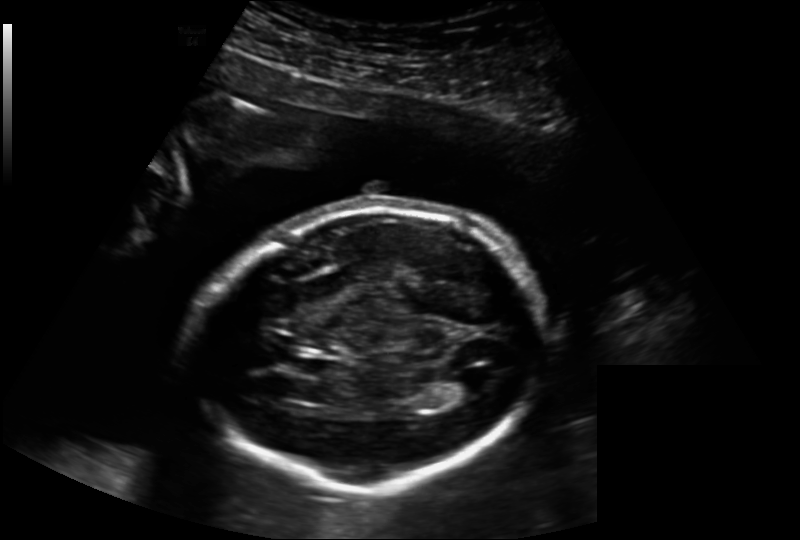
Fetal head ultrasound. Image width: 161.7 mm. Where is the cavum septum pellucidum?

CSP bounding box: [286,351,333,380]